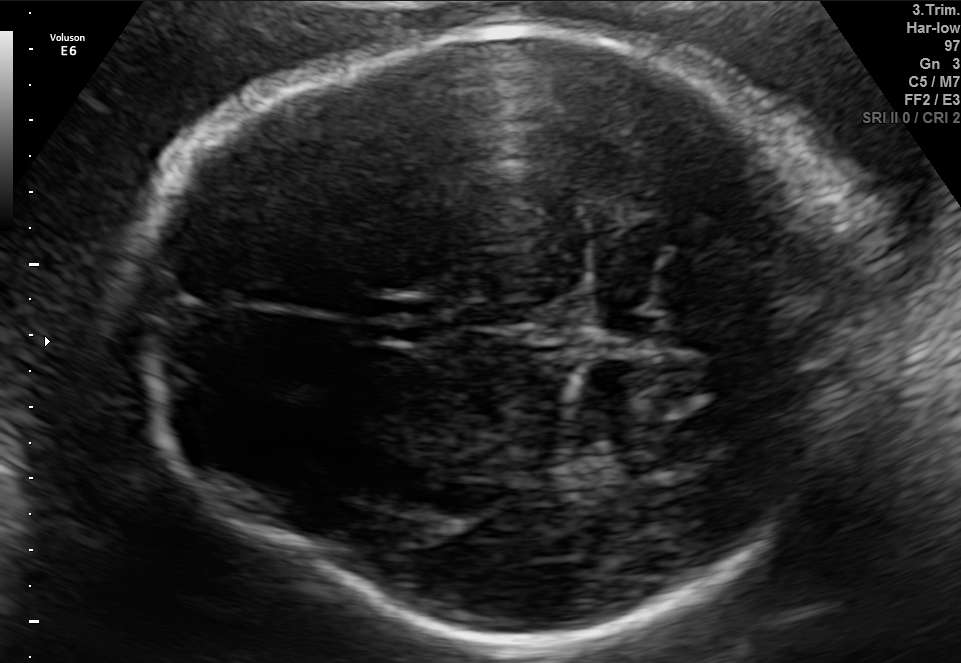
Fetal brain, trans-thalamic plane. Where is the fetal head?

Head bounding box: [122,26,903,645]